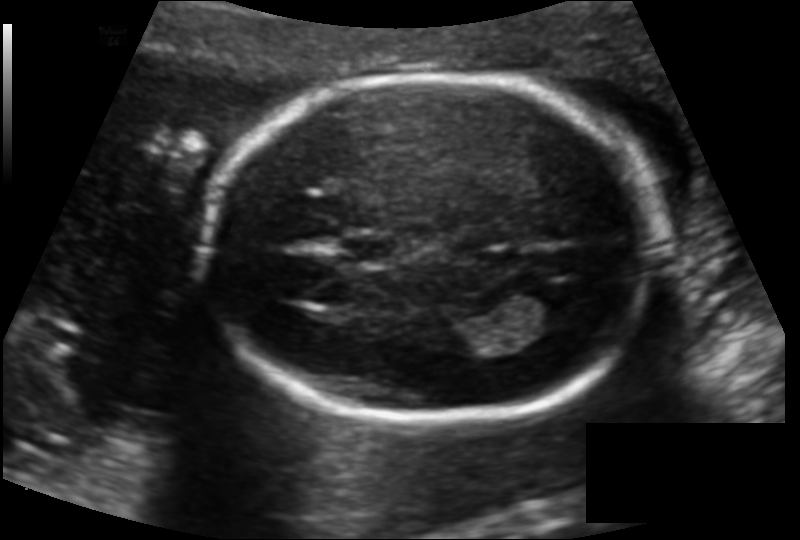
Measure the fetal head circumference shown in this ultrasound image. Image width: 104.1 mm.

Head circumference: 172.0 mm.